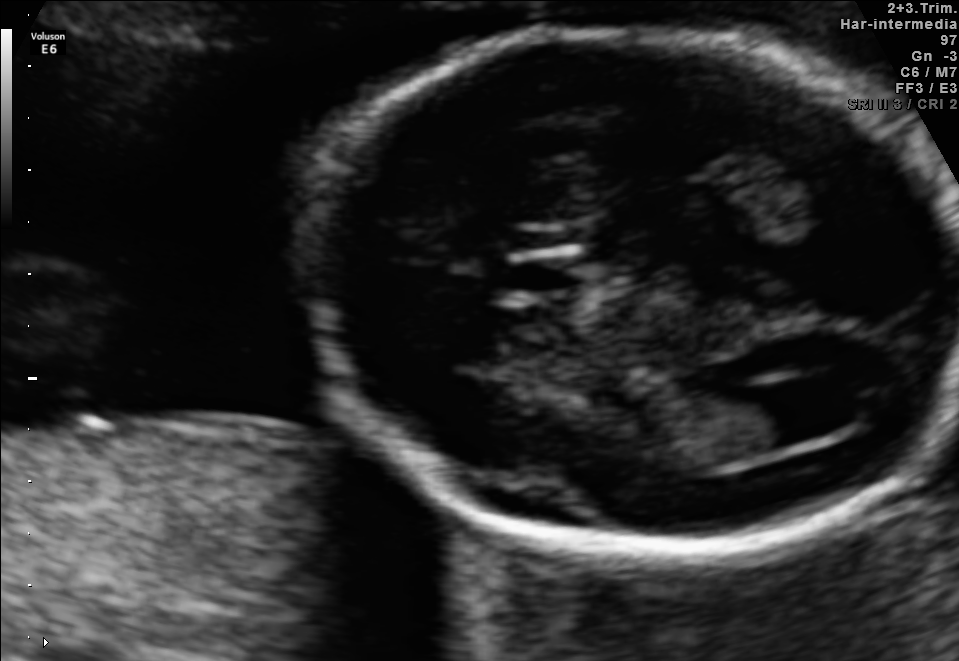
Fetal brain, trans-ventricular plane. Locate the lateral ventricle.

Lateral ventricle: [749,367,854,452]